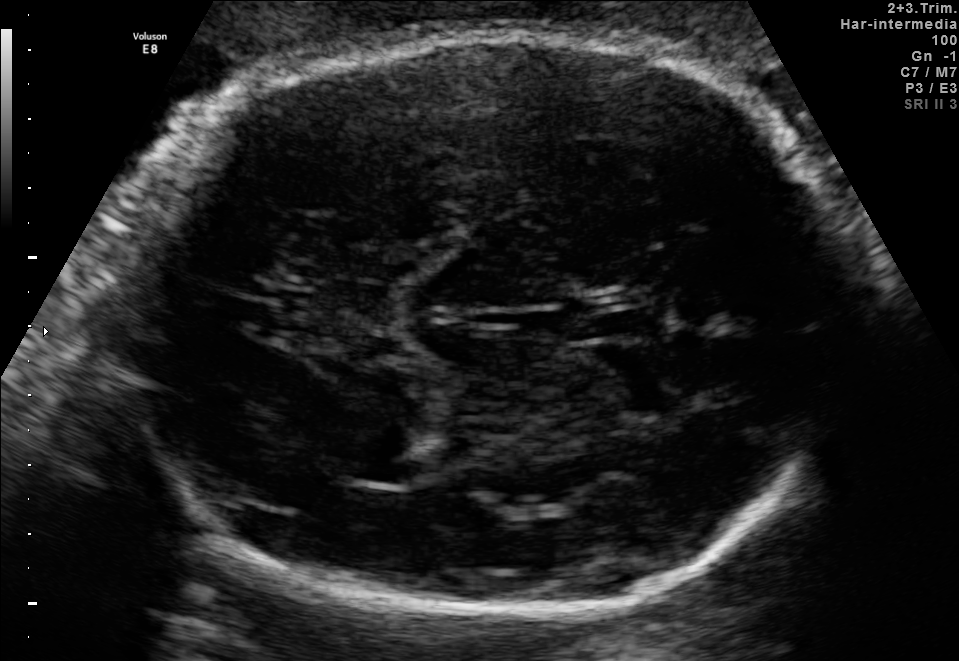
In this fetal brain, trans-thalamic plane, give the bounding box of the fetal head.

[117,34,854,617]